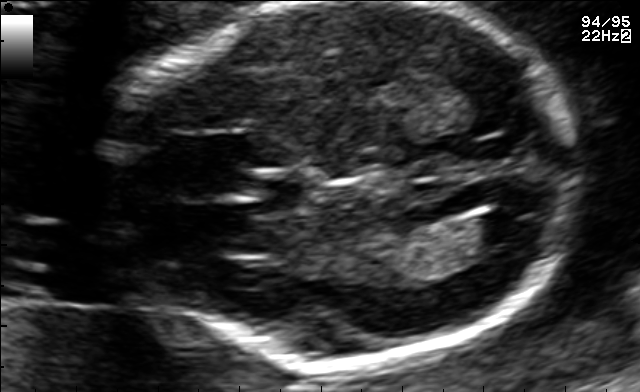
Fetal brain, trans-ventricular plane. Give [x1,y1,x2,y2] bounding boxes for each visible structure among: fetal head, CSP, LV.

Head: [93,2,599,374]
CSP: [251,180,306,211]
Lateral ventricle: [467,202,537,250]